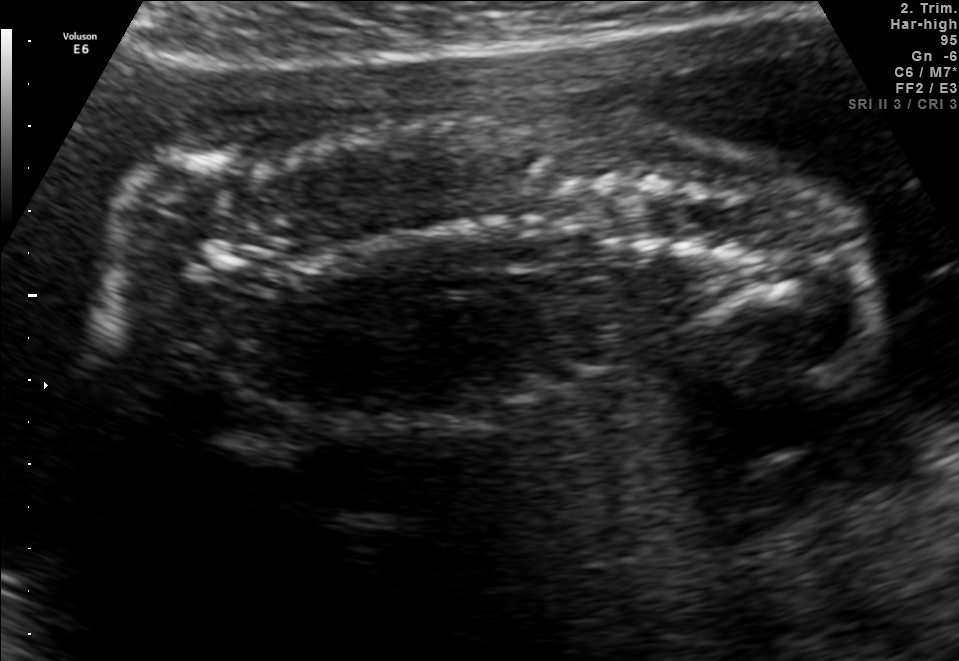
Which standard ultrasound plane is shown: fetal abdomen, fetal brain, fetal femur, fetal thorax, maternal cervix, or other? If it's fetal brain and one of the three standard brain planes (trans-thalamic, trans-cerebellum, trans-ventricular), name which.

Other